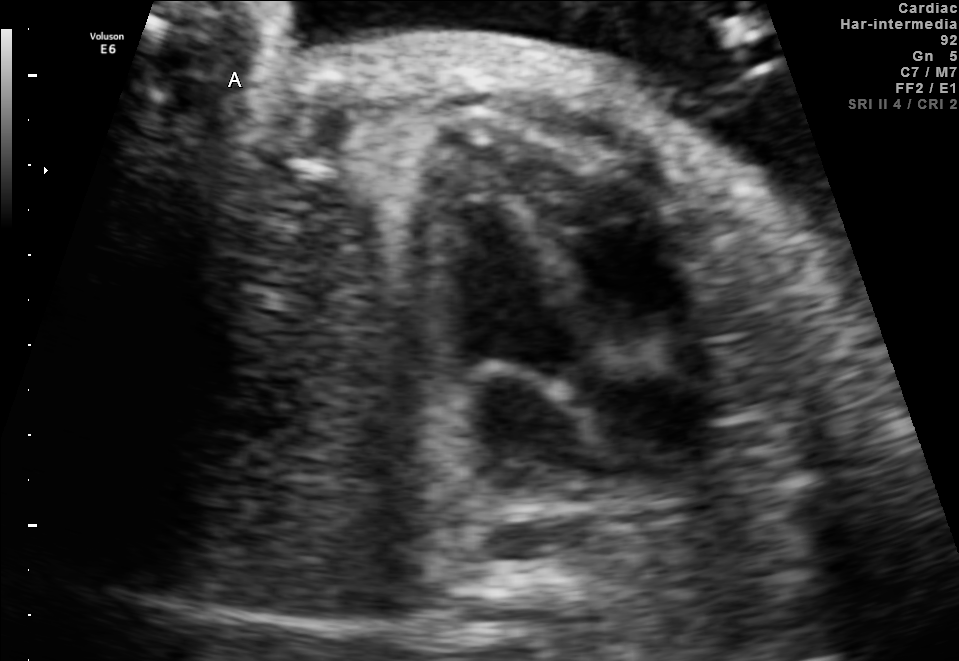
Identify the standard plane in this ultrasound image: fetal abdomen, fetal brain, fetal femur, fetal thorax, maternal cervix, or other. If it's fetal brain and one of the three standard brain planes (trans-thalamic, trans-cerebellum, trans-ventricular), name which.

Other